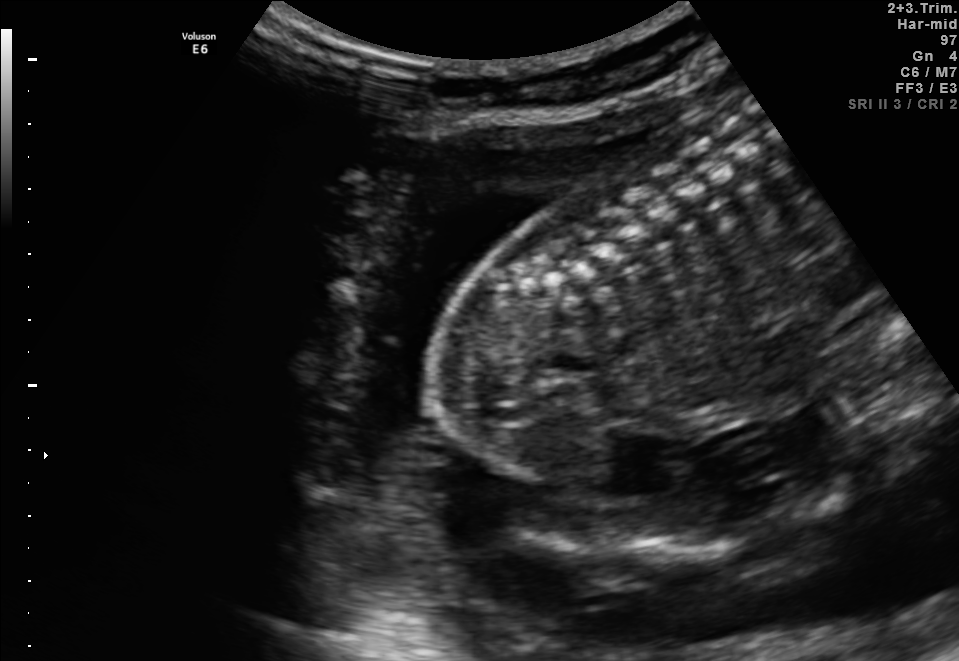
Which standard ultrasound plane is shown: fetal abdomen, fetal brain, fetal femur, fetal thorax, maternal cervix, or other? If it's fetal brain and one of the three standard brain planes (trans-thalamic, trans-cerebellum, trans-ventricular), name which.

Other